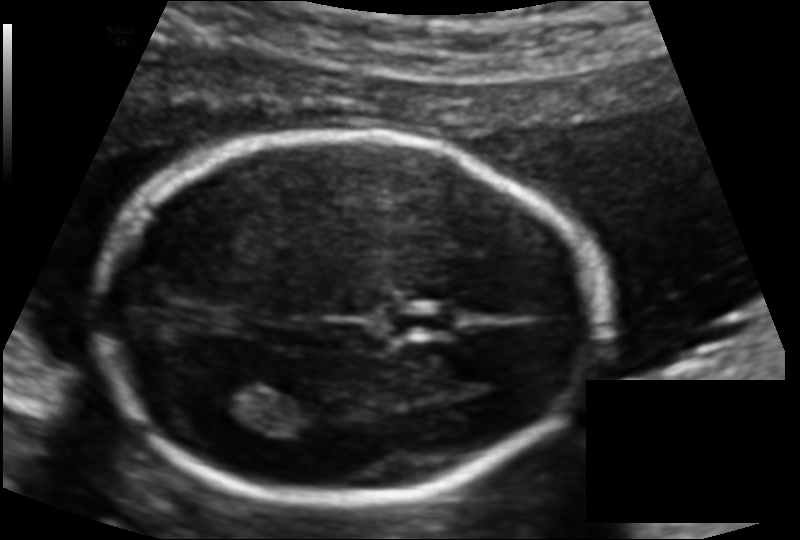
Fetal head ultrasound. Image width: 91.6 mm. Where is the cavum septum pellucidum?

CSP bounding box: [389,307,453,336]